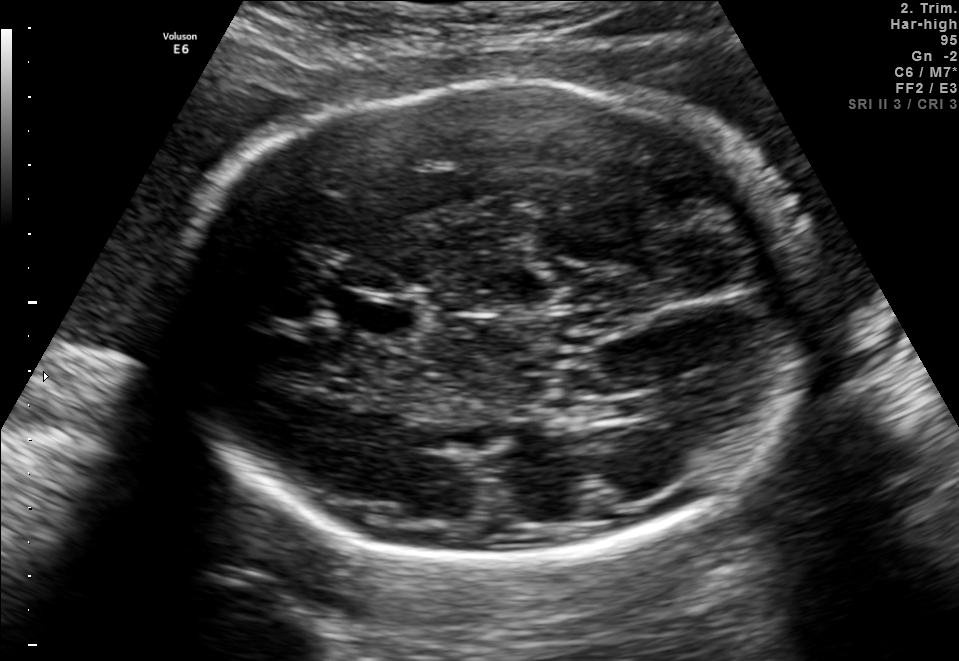
In this fetal brain, trans-thalamic plane, give bounding boxes for the head outline, cavum septum pellucidum (CSP), and lateral ventricle (LV), where visible.

Head: [170,80,819,559]
CSP: [345,295,417,338]
Lateral ventricle: [613,389,663,423]